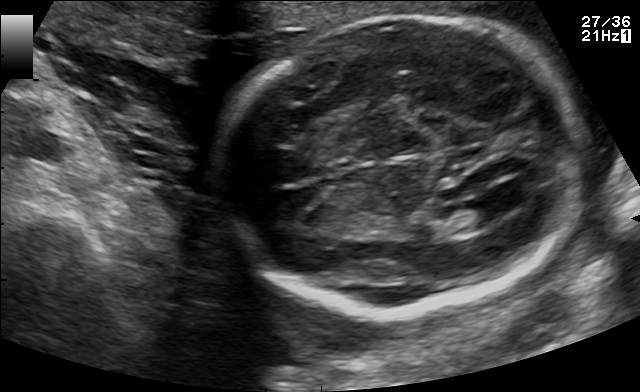
In this fetal brain, trans-ventricular plane, give the bounding box of the lateral ventricle.

[467,183,524,224]